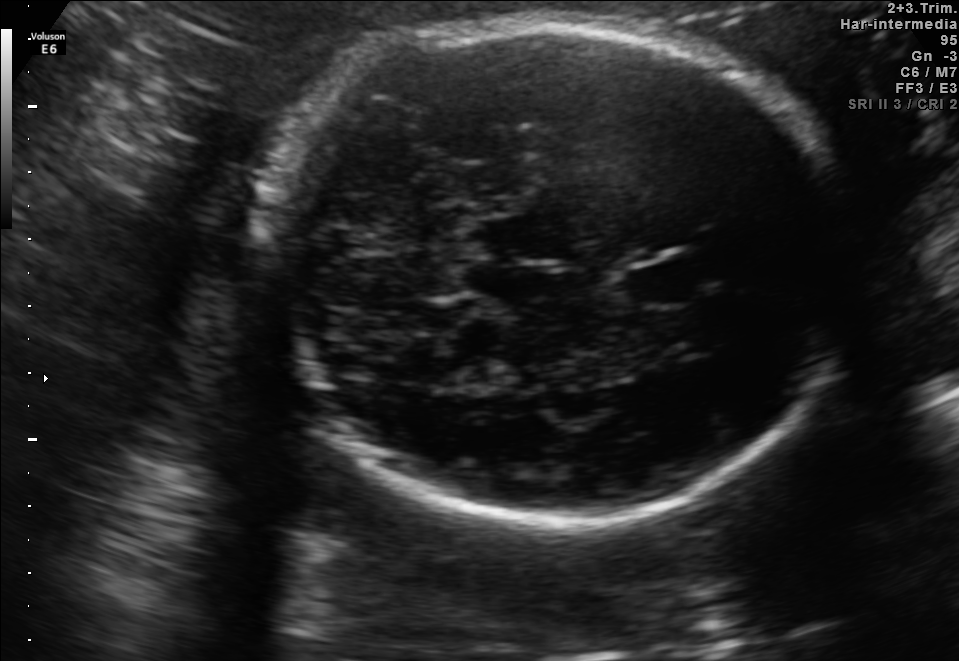
Fetal brain, trans-cerebellum plane. Give [x1,y1,x2,y2] bounding boxes for each visible structure among: fetal head, CSP, LV.

Head: [263,16,856,525]
CSP: [623,247,711,316]